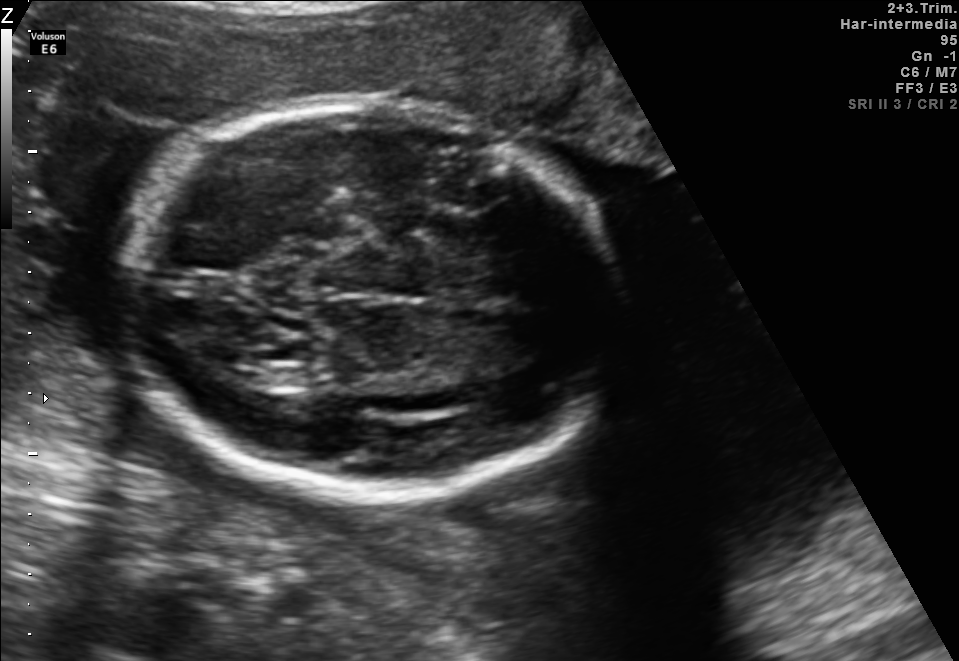
Fetal brain, trans-thalamic plane. Where is the lateral ventricle?

Lateral ventricle bounding box: [228,358,277,389]